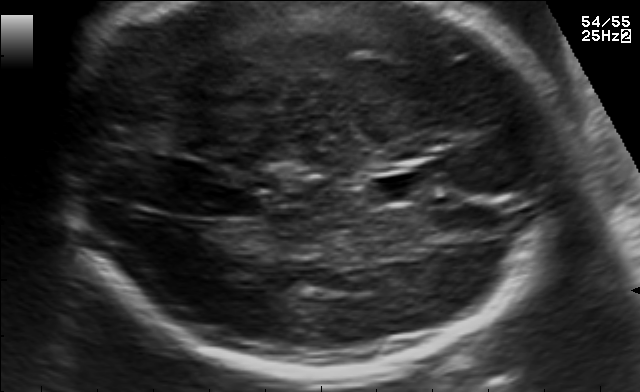
Fetal brain, trans-thalamic plane. Locate the cavum septum pellucidum.

CSP: [371,169,433,206]